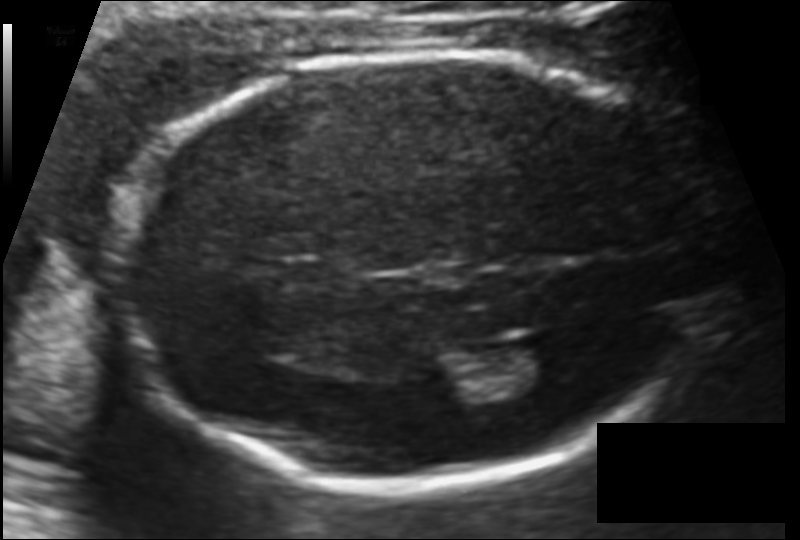
Fetal head ultrasound. Image width: 91.0 mm. Locate the fetal head.

Head: [126,51,704,489]